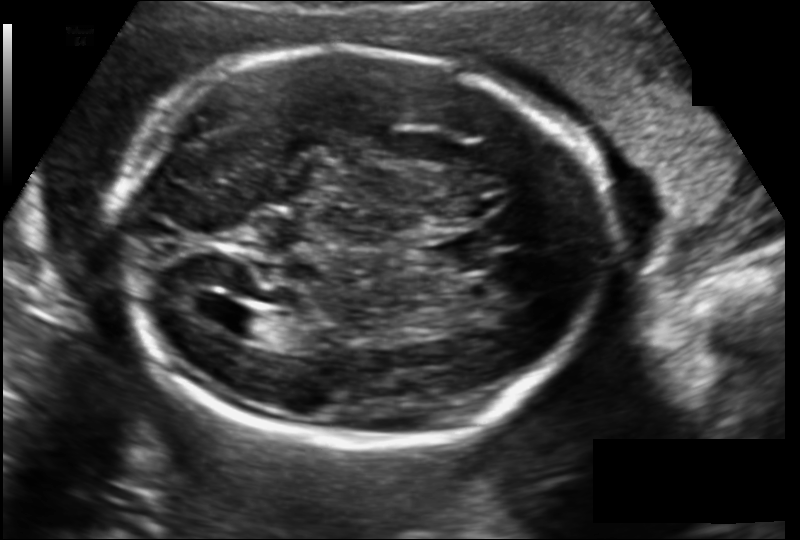
Fetal head ultrasound. Image width: 119.2 mm. Where is the lateral ventricle?

Lateral ventricle bounding box: [219,305,276,343]